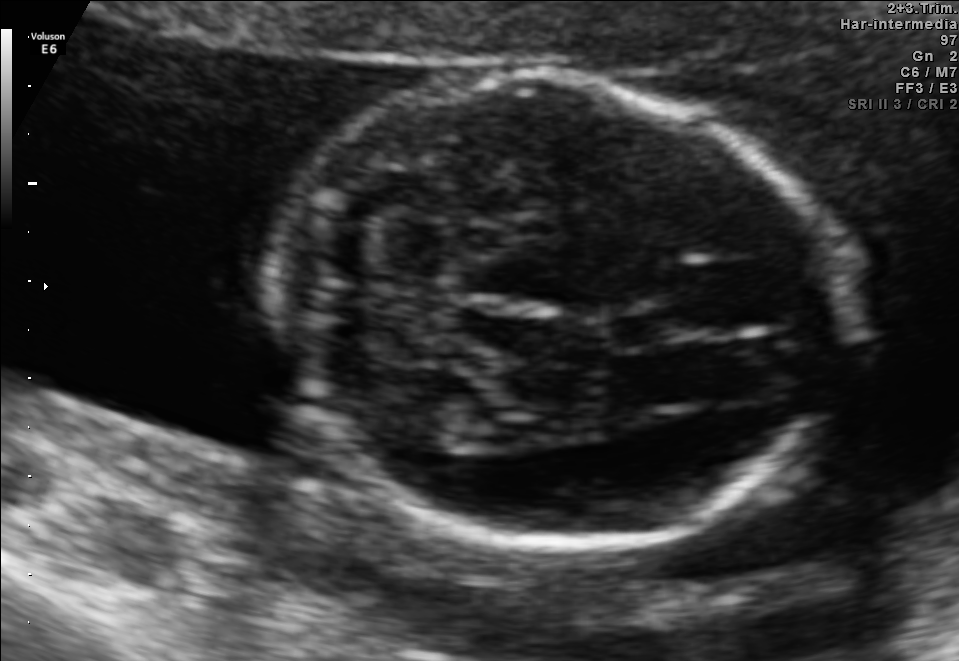
In this fetal brain, trans-cerebellum plane, give the bounding box of the cavum septum pellucidum.

[602,303,685,354]